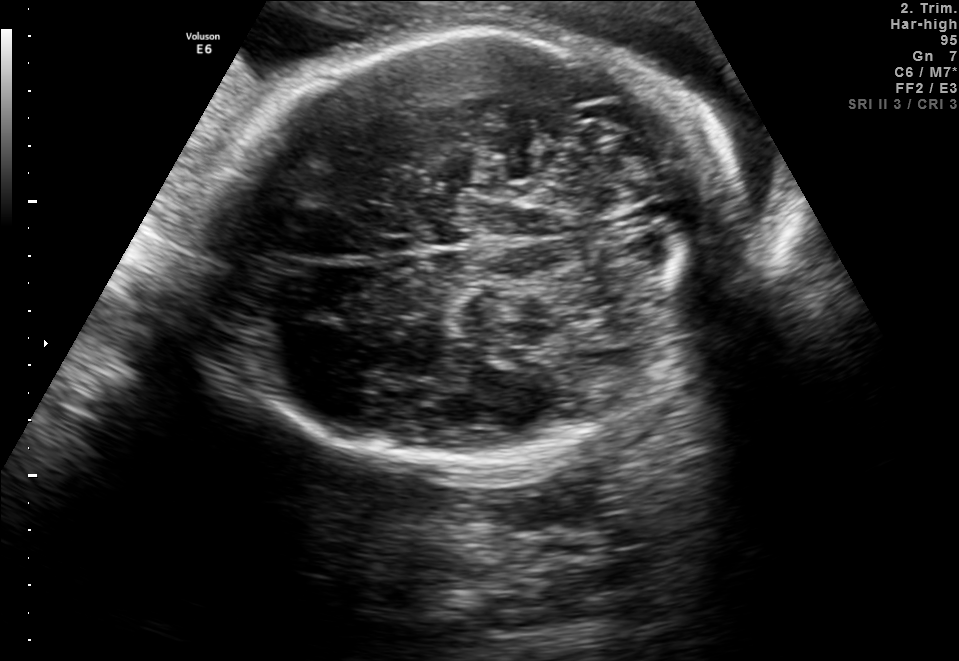
Fetal brain, trans-cerebellum plane. Locate the fetal head and, if visible, the cavum septum pellucidum (CSP) and lateral ventricle (LV). Give bounding boxes as [x1,y1,x2,y2].

Head: [219,31,728,462]